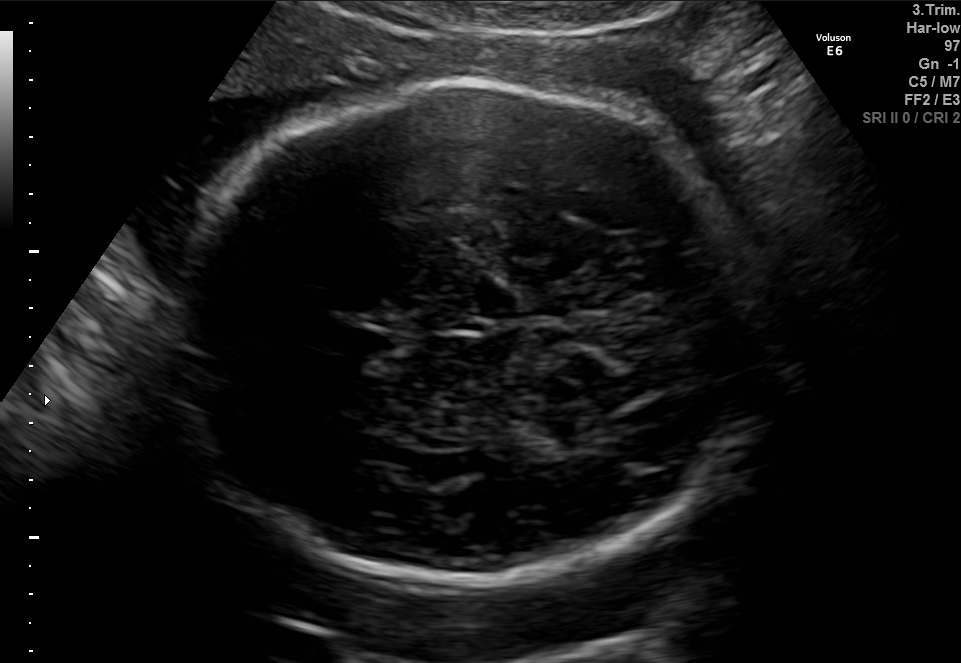
Fetal brain, trans-thalamic plane. Where is the cavum septum pellucidum?

CSP bounding box: [347,328,395,357]